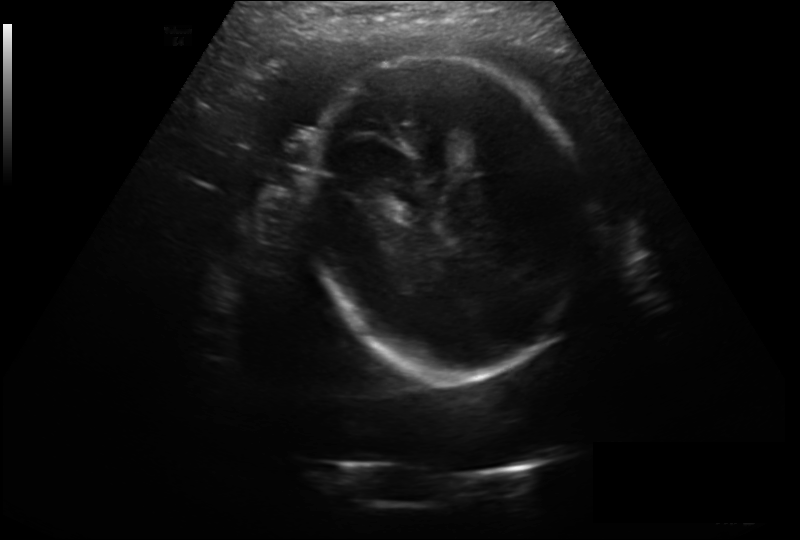
Fetal head ultrasound. Image width: 197.0 mm. Give [x1,y1,x2,y2] bounding boxes for each visible structure among: fetal head, CSP, LV.

Head: [308,58,589,379]